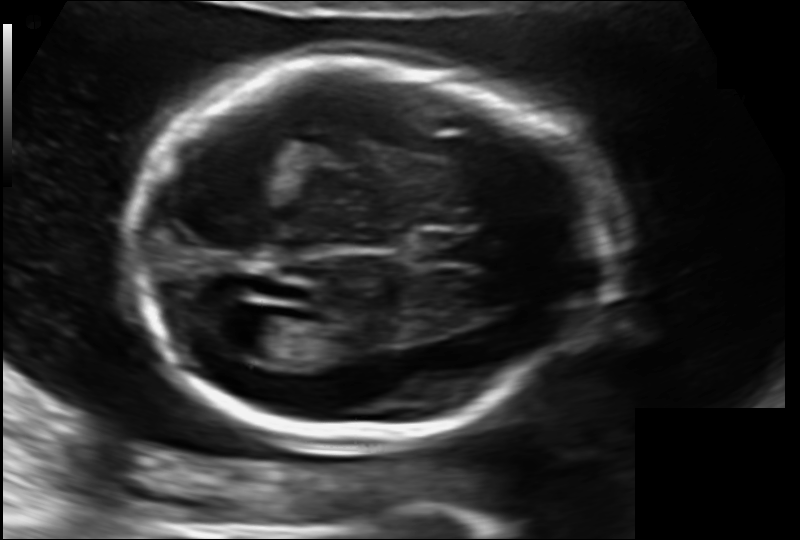
From this fetal ultrasound, estimate the head circumference (image width 103.9 mm).

Head circumference: 180.3 mm.